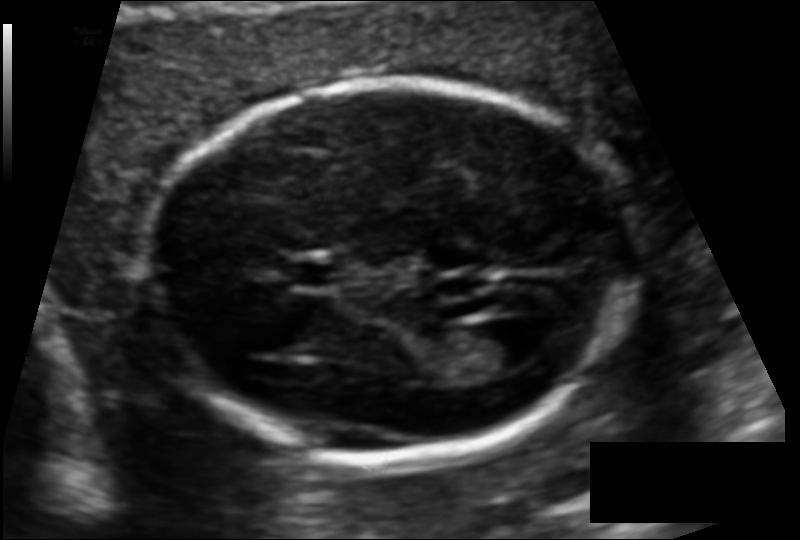
Fetal head ultrasound. Image width: 88.0 mm. Locate the fetal head.

Head: [147,79,633,457]